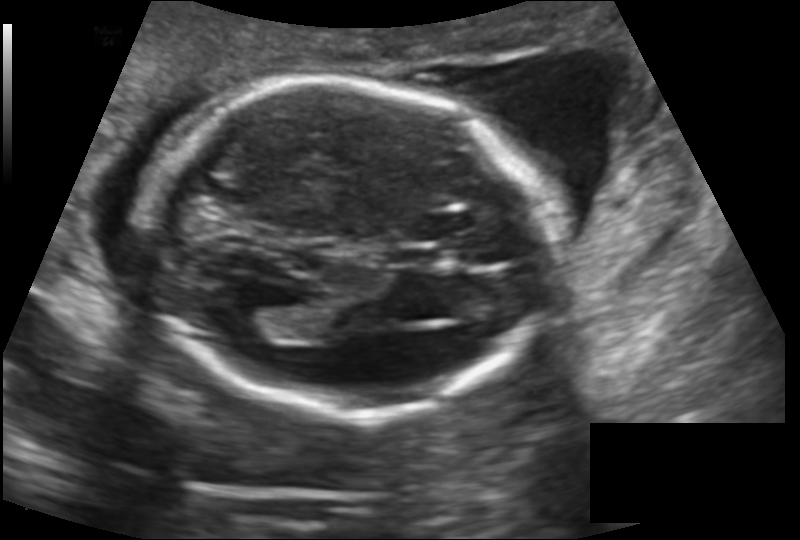
Fetal head ultrasound. Image width: 116.4 mm. Locate the cavum septum pellucidum.

CSP: [392,247,446,268]